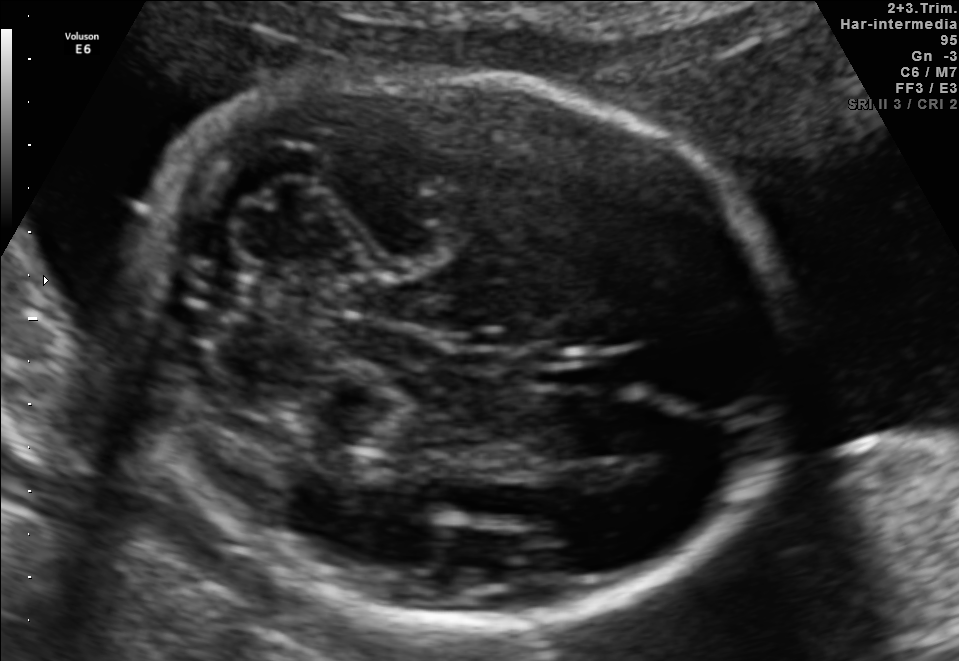
Identify the standard plane in this ultrasound image: fetal abdomen, fetal brain, fetal femur, fetal thorax, maternal cervix, or other. If it's fetal brain and one of the three standard brain planes (trans-thalamic, trans-cerebellum, trans-ventricular), name which.

Fetal brain (trans-cerebellum plane)